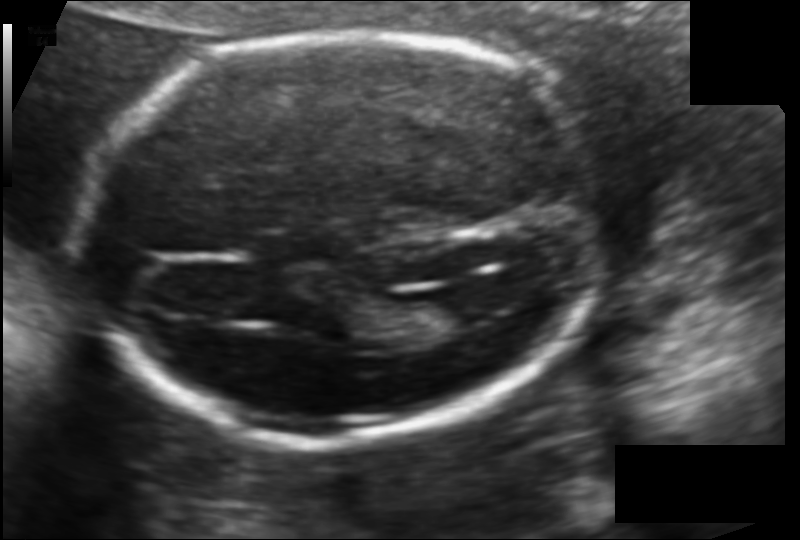
Fetal head ultrasound. Image width: 94.7 mm. Locate the lateral ventricle.

Lateral ventricle: [396,289,477,342]